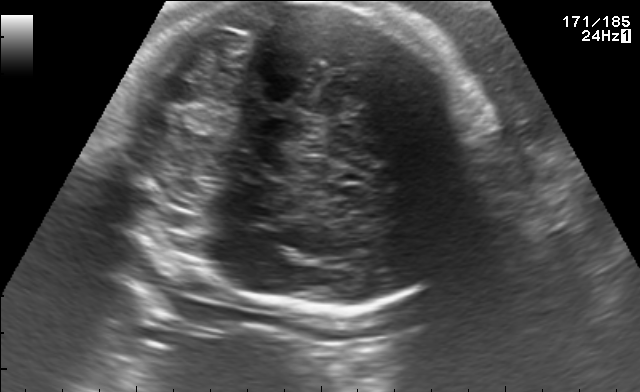
In this fetal brain, trans-cerebellum plane, give the bounding box of the fetal head.

[115,2,500,312]